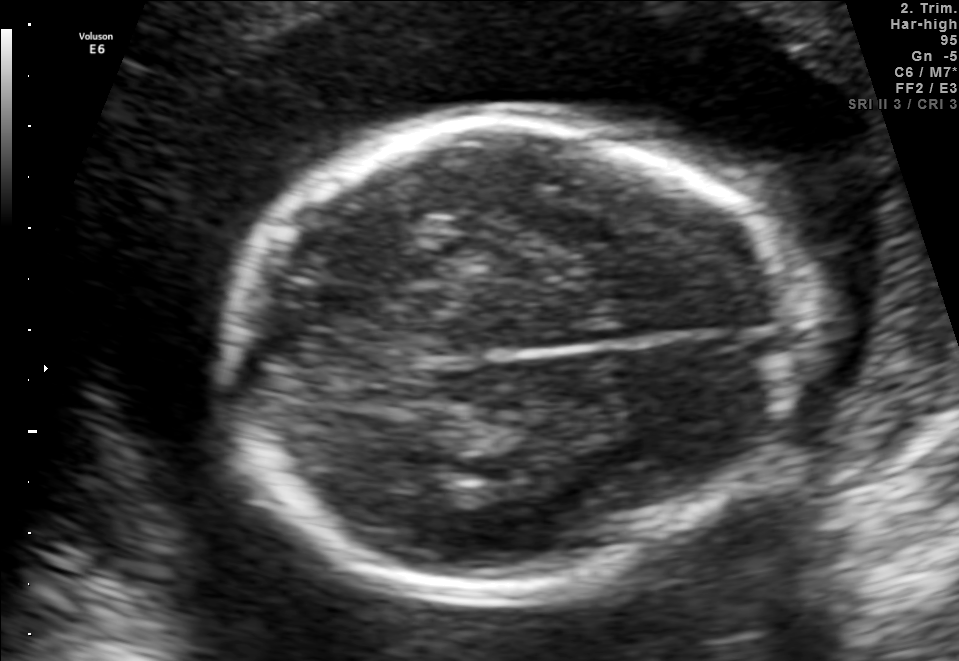
In this fetal brain, trans-thalamic plane, give the bounding box of the fetal head.

[218,118,803,595]